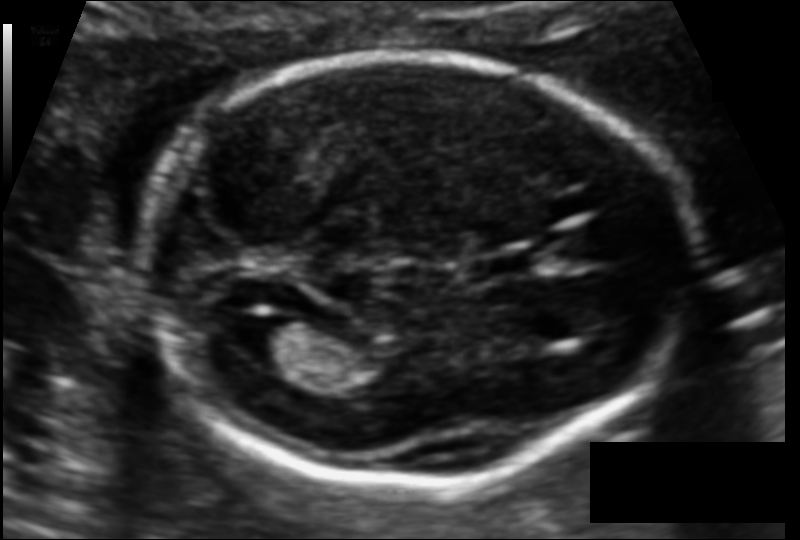
Fetal head ultrasound. Image width: 85.1 mm. Where is the lateral ventricle?

Lateral ventricle bounding box: [229,310,306,370]